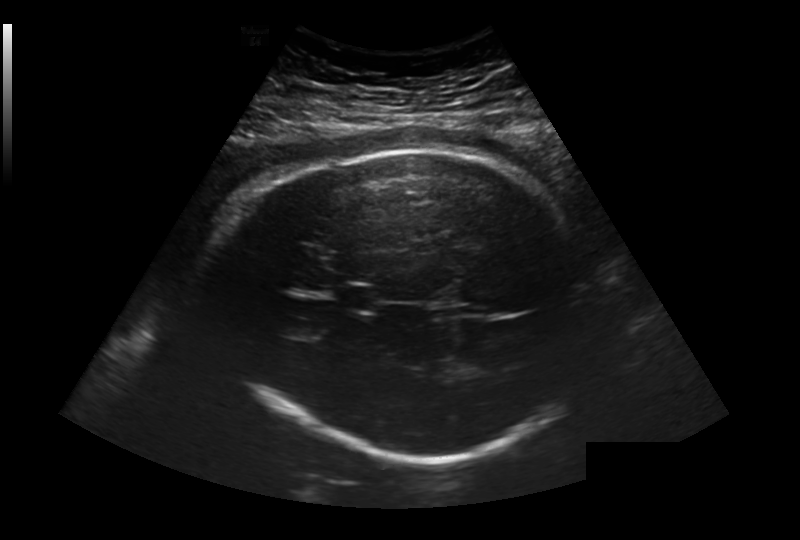
Fetal head ultrasound. Image width: 224.9 mm. Give [x1,y1,x2,y2] bounding boxes for each visible structure among: fetal head, CSP, LV.

Head: [216,149,602,458]
CSP: [335,282,383,316]